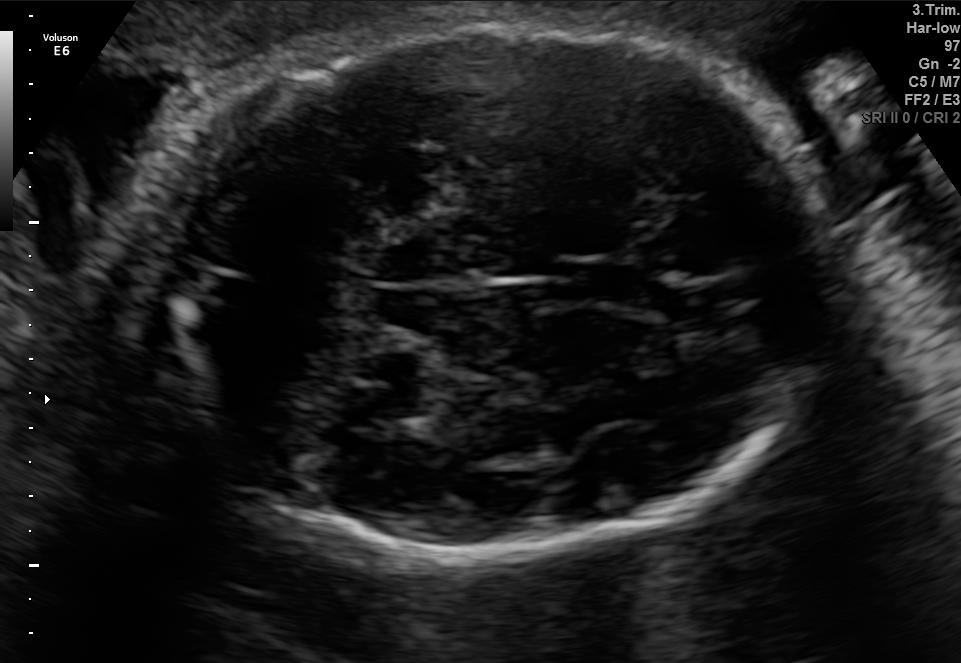
Fetal brain, trans-cerebellum plane. Where is the fetal head?

Head bounding box: [140,24,829,555]